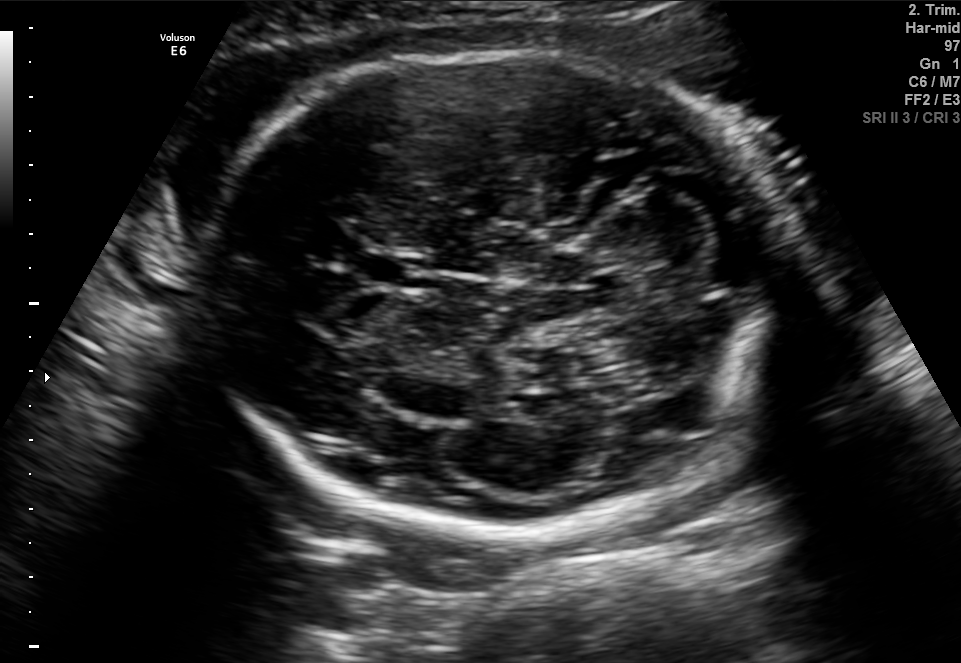
In this fetal brain, trans-cerebellum plane, give the bounding box of the fetal head.

[205,52,784,533]